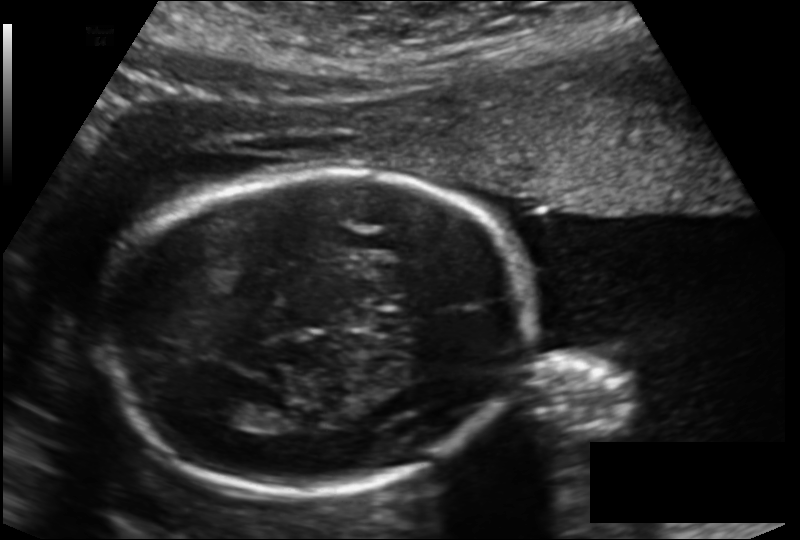
In this fetal head ultrasound, give bounding boxes for the head outline, cavum septum pellucidum (CSP), and lateral ventricle (LV), where visible. Image width: 123.8 mm.

Head: [108,172,531,494]
Lateral ventricle: [201,394,262,429]